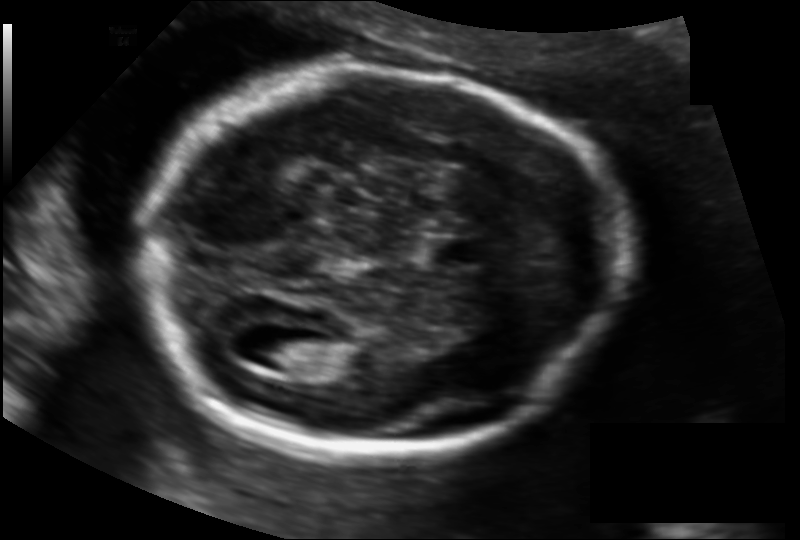
In this fetal head ultrasound, give the bounding box of the fetal head. Image width: 102.3 mm.

[142,69,621,452]